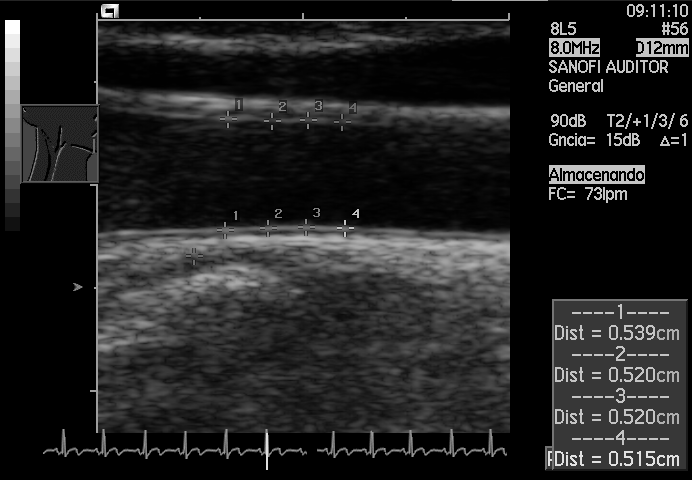
This is a 2D ultrasound frame. Does it show fetal abdomen, fetal brain, fetal femur, fetal thorax, maternal cervix, or other? If it's fetal brain and one of the three standard brain planes (trans-thalamic, trans-cerebellum, trans-ventricular), name which.

Other